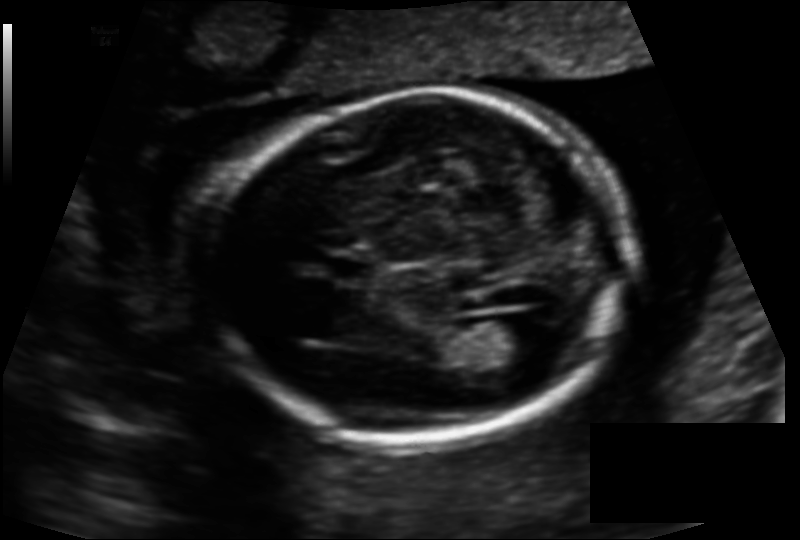
Estimate the fetal head circumference from this 2D ultrasound.

Head circumference: 166.8 mm (image width 107.3 mm).